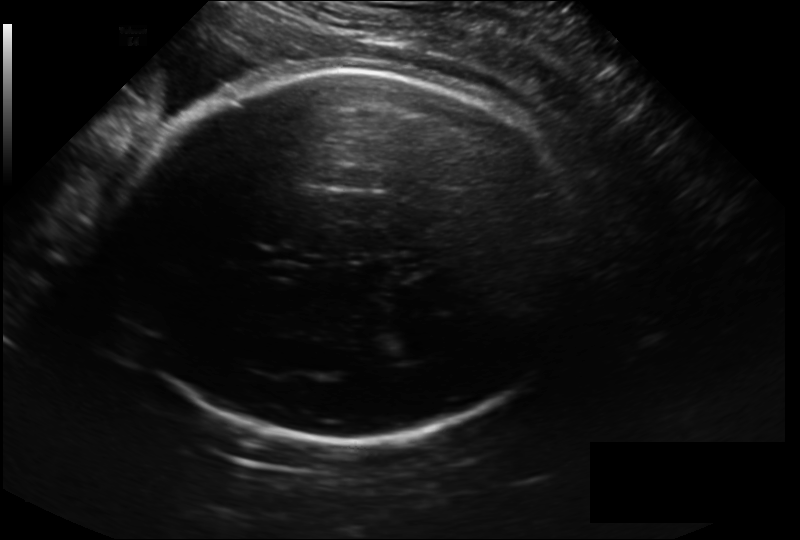
Measure the fetal head circumference shown in this ultrasound image. Image width: 182.1 mm.

Head circumference: 311.8 mm.